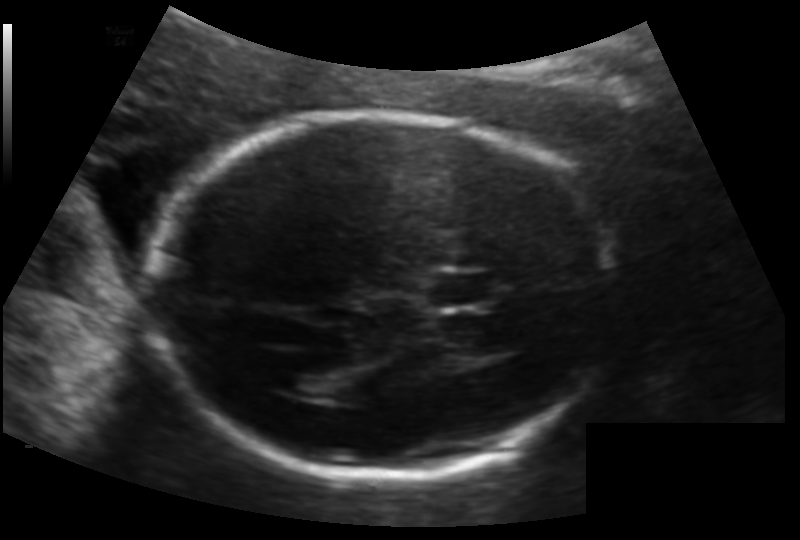
From this fetal ultrasound, estimate the head circumference (image width 106.4 mm).

Head circumference: 177.3 mm.